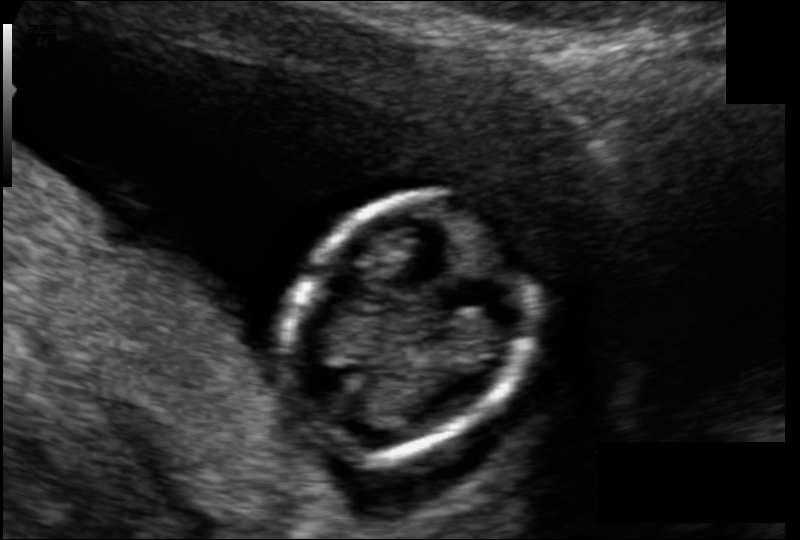
Fetal head ultrasound. Image width: 71.6 mm. Give [x1,y1,x2,y2] bounding boxes for each visible structure among: fetal head, CSP, LV.

Head: [285,194,536,456]